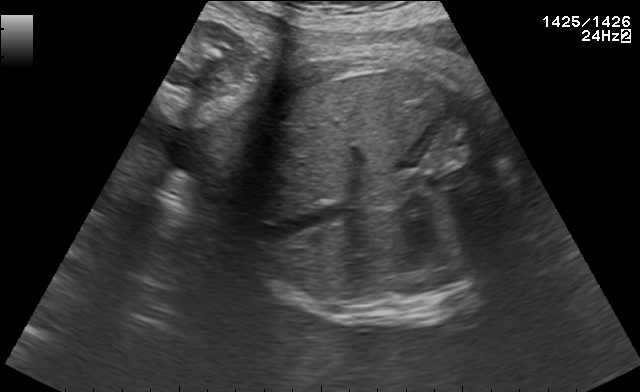
This is a 2D ultrasound frame. Does it show fetal abdomen, fetal brain, fetal femur, fetal thorax, maternal cervix, or other? If it's fetal brain and one of the three standard brain planes (trans-thalamic, trans-cerebellum, trans-ventricular), name which.

Fetal abdomen